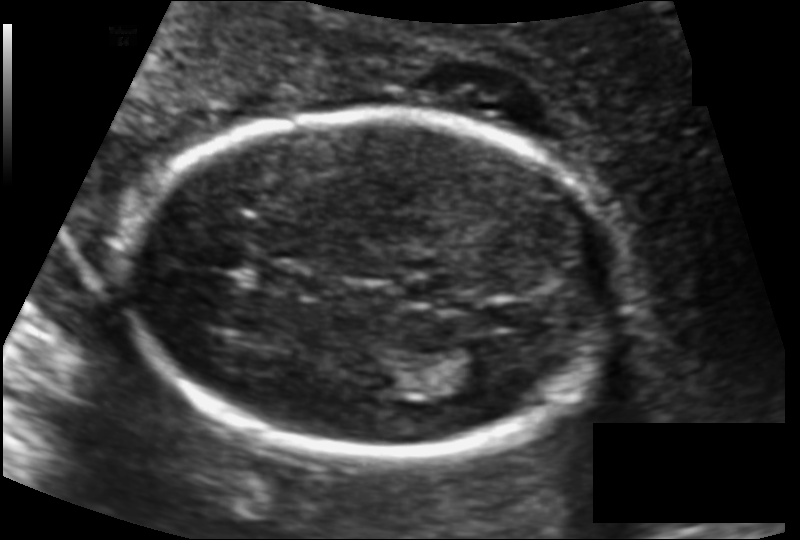
In this fetal head ultrasound, give the bounding box of the lateral ventricle. Image width: 93.7 mm.

[437,339,510,393]